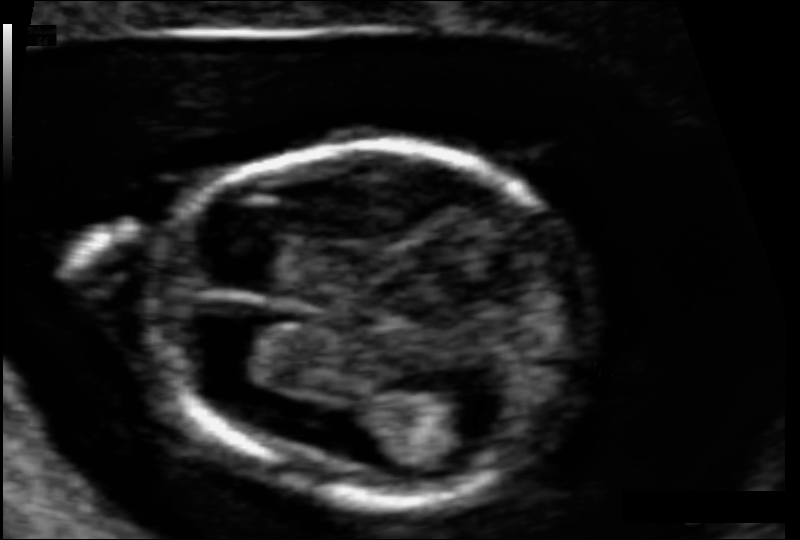
In this fetal head ultrasound, give the bounding box of the fetal head. Image width: 50.1 mm.

[149,145,592,502]